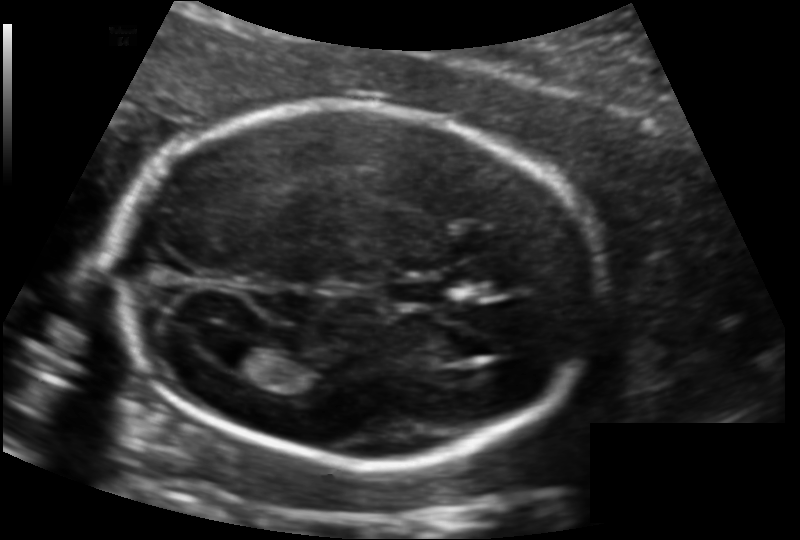
Fetal head ultrasound. Image width: 107.1 mm. Where is the fetal head?

Head bounding box: [115,104,595,466]